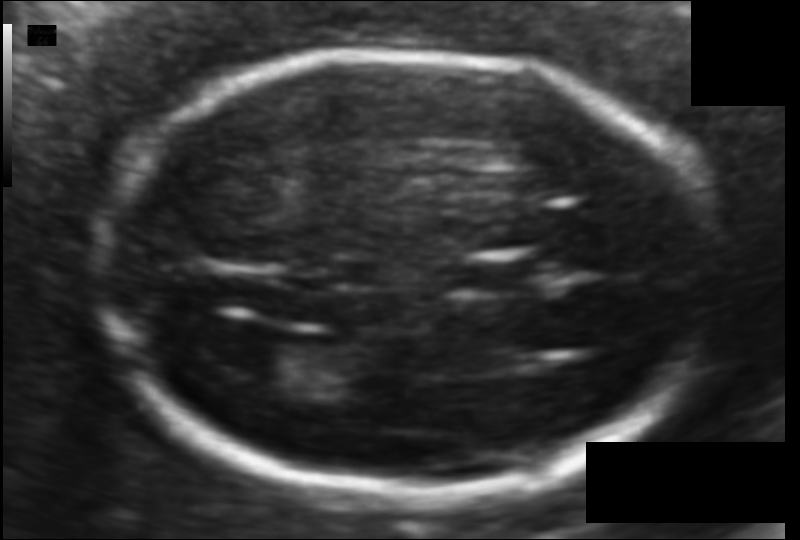
In this fetal head ultrasound, give the bounding box of the cavum septum pellucidum. Image width: 75.4 mm.

[470,256,541,294]